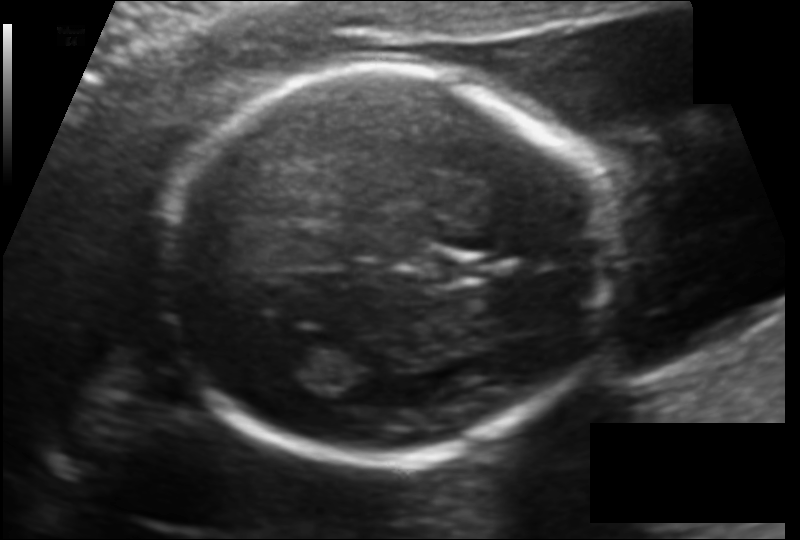
Fetal head ultrasound. Image width: 98.0 mm. Where is the fetal head?

Head bounding box: [156,69,606,462]